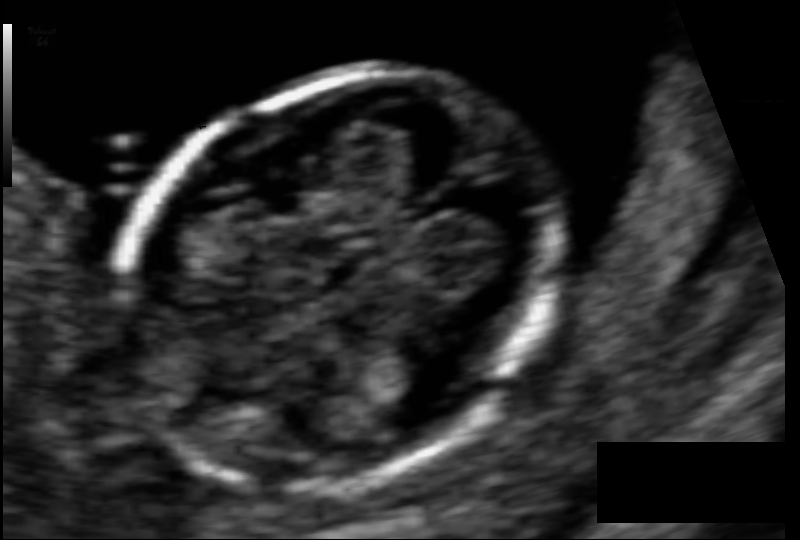
From this fetal ultrasound, estimate the head circumference (image width 48.5 mm).

Head circumference: 85.0 mm.